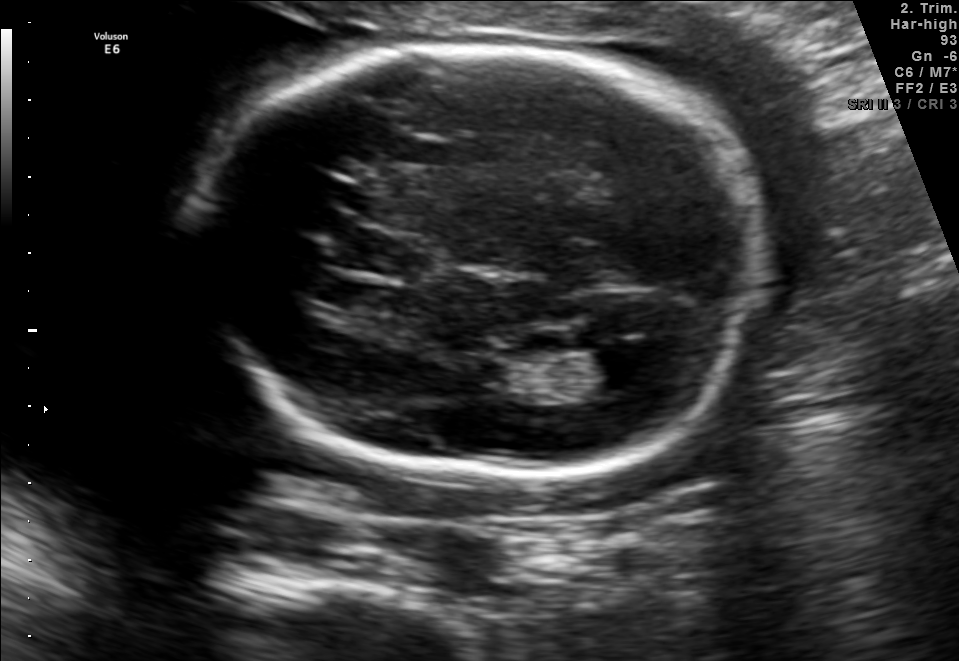
Fetal brain, trans-ventricular plane. Give [x1,y1,x2,y2] bounding boxes for each visible structure among: fetal head, CSP, LV.

Head: [184,34,781,487]
CSP: [317,222,434,284]
Lateral ventricle: [576,344,664,400]